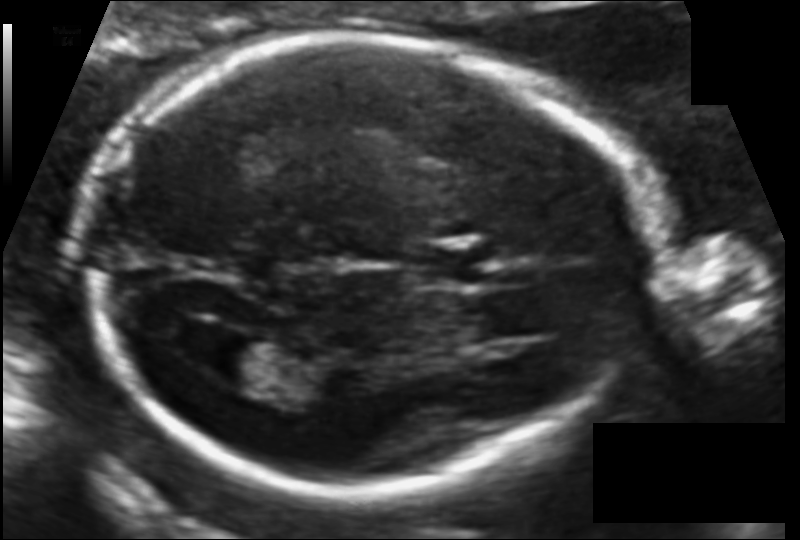
Fetal head ultrasound. Image width: 87.0 mm. Where is the lateral ventricle?

Lateral ventricle bounding box: [190,318,279,392]